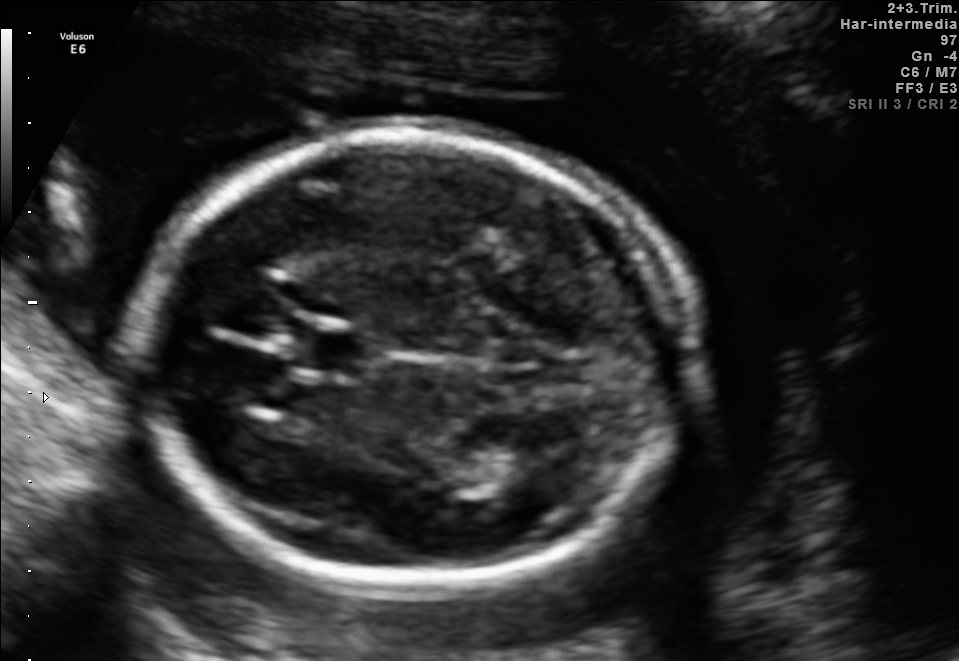
Fetal brain, trans-thalamic plane. Where is the cavum septum pellucidum?

CSP bounding box: [295,326,368,377]